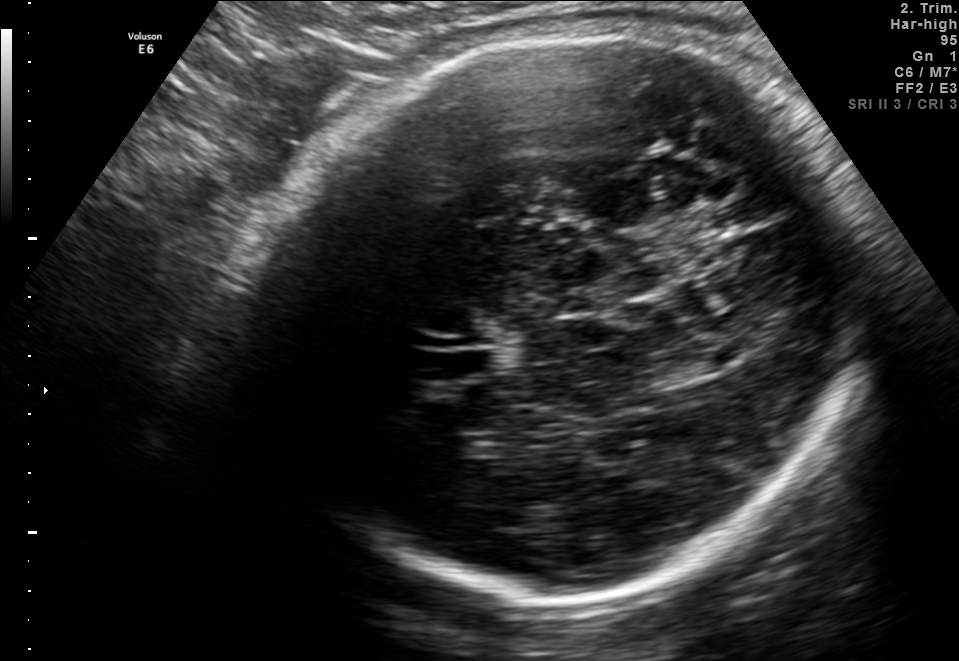
Fetal brain, trans-thalamic plane. Where is the fetal head?

Head bounding box: [232,32,867,597]